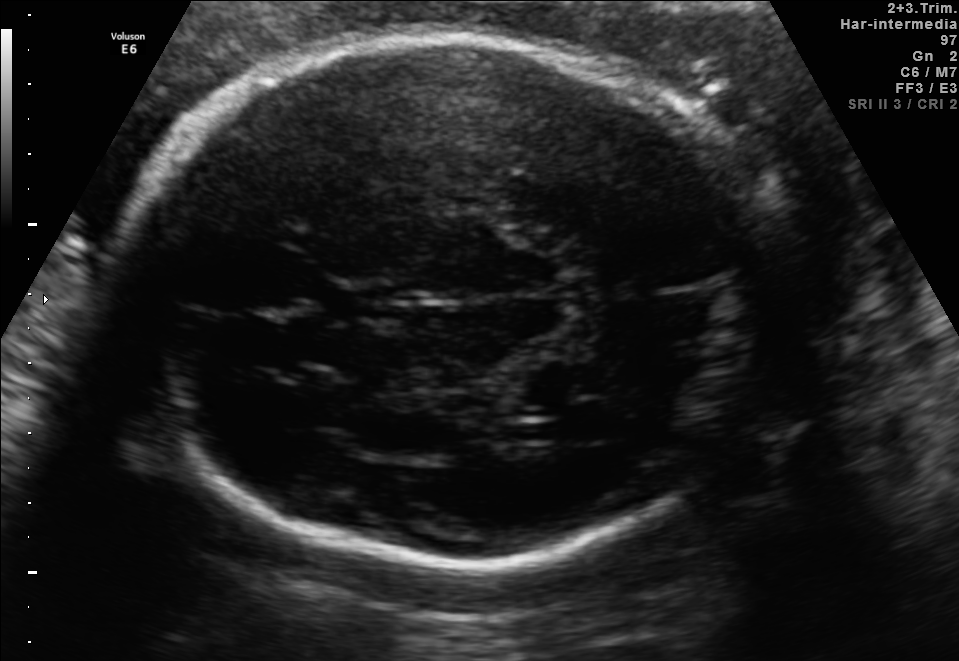
Fetal brain, trans-thalamic plane. Locate the lateral ventricle.

Lateral ventricle: [529,414,585,445]